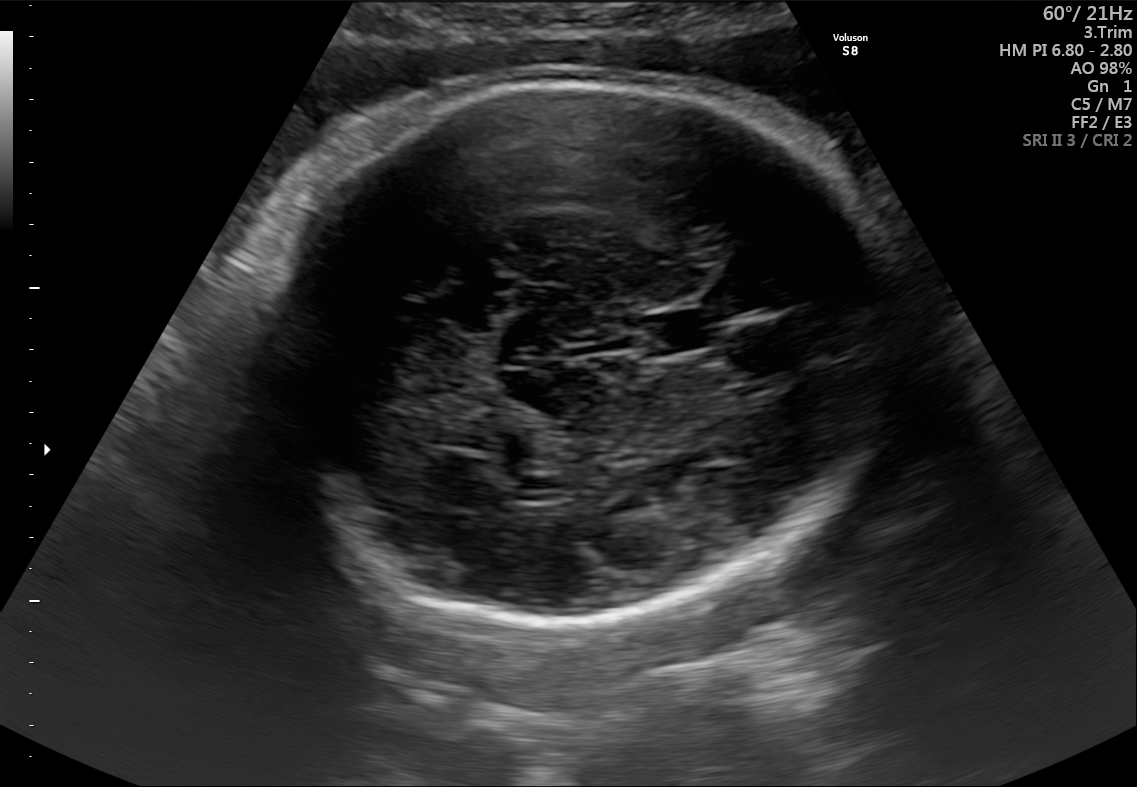
Identify the standard plane in this ultrasound image: fetal abdomen, fetal brain, fetal femur, fetal thorax, maternal cervix, or other. If it's fetal brain and one of the three standard brain planes (trans-thalamic, trans-cerebellum, trans-ventricular), name which.

Fetal brain (trans-thalamic plane)